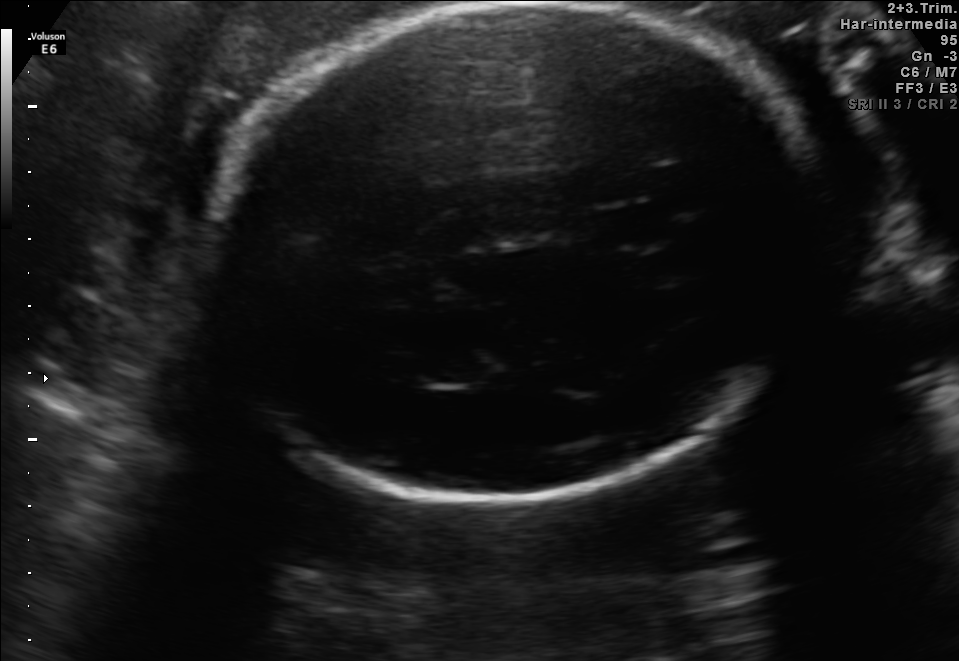
Fetal brain, trans-thalamic plane. Where is the lateral ventricle?

Lateral ventricle bounding box: [407,349,483,384]